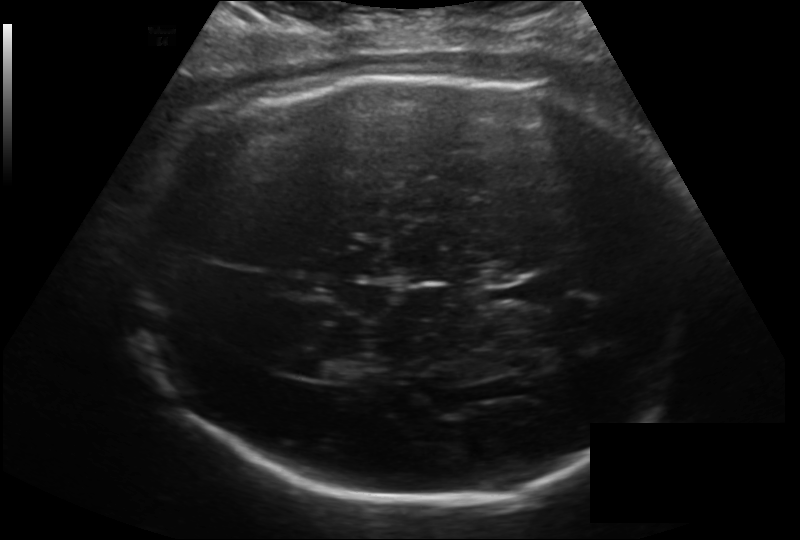
In this fetal head ultrasound, give bounding boxes for the head outline, cavum septum pellucidum (CSP), and lateral ventricle (LV), where visible. Image width: 154.4 mm.

Head: [126,75,707,502]
CSP: [515,265,585,306]
Lateral ventricle: [304,349,365,384]